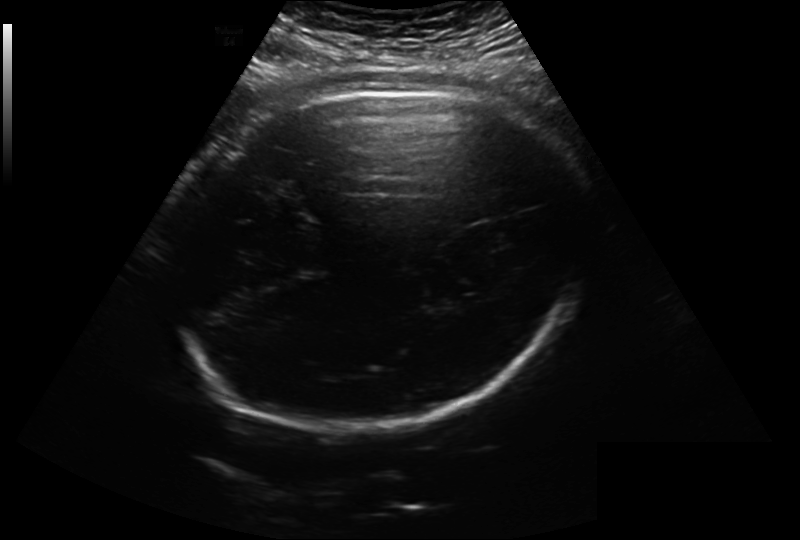
Fetal head ultrasound. Image width: 223.6 mm. Locate the fetal head.

Head: [164,91,595,426]